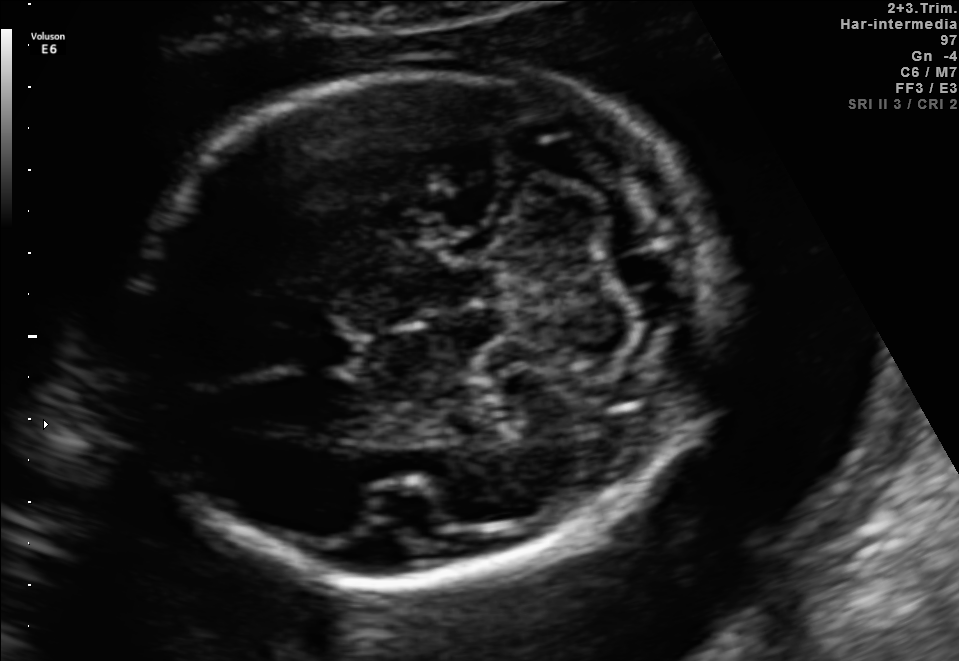
Fetal brain, trans-cerebellum plane. Where is the fetal head?

Head bounding box: [128,66,717,583]